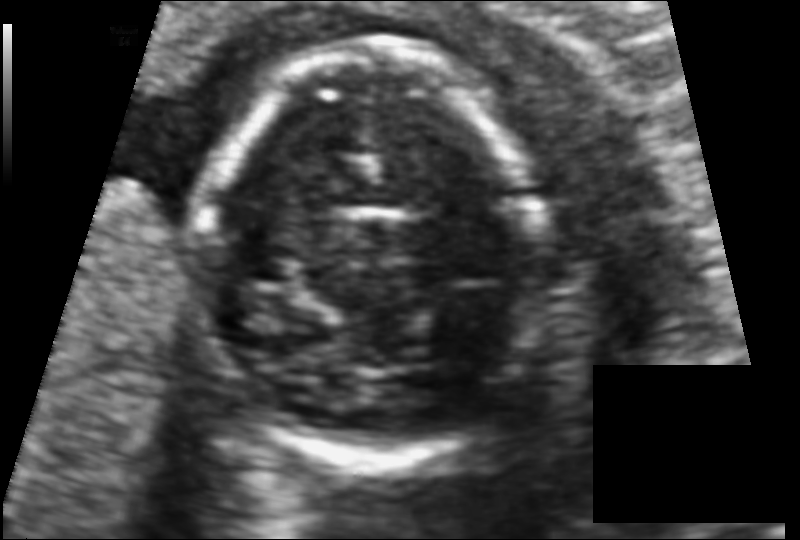
Measure the fetal head circumference shown in this ultrasound image. Image width: 74.5 mm.

Head circumference: 112.7 mm.